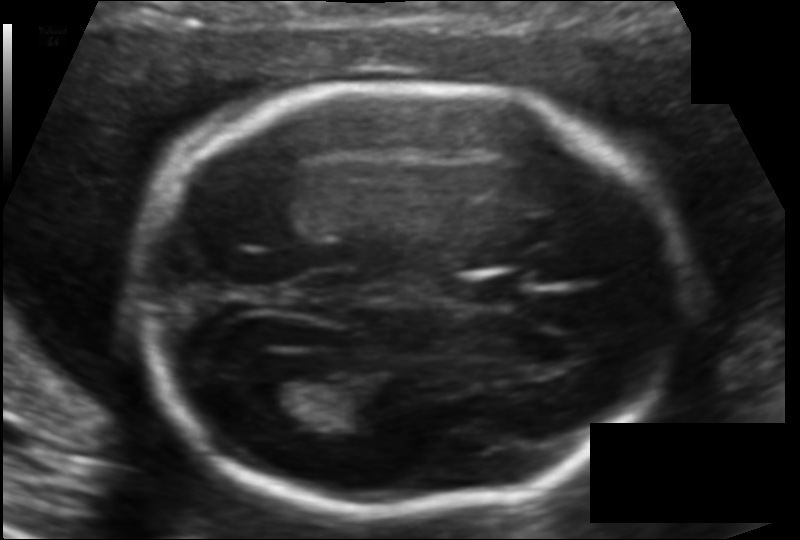
Fetal head ultrasound. Image width: 94.1 mm. Give [x1,y1,x2,y2] bounding boxes for each visible structure among: fetal head, CSP, LV.

Head: [135,82,675,509]
CSP: [464,268,535,311]
Lateral ventricle: [248,372,340,428]